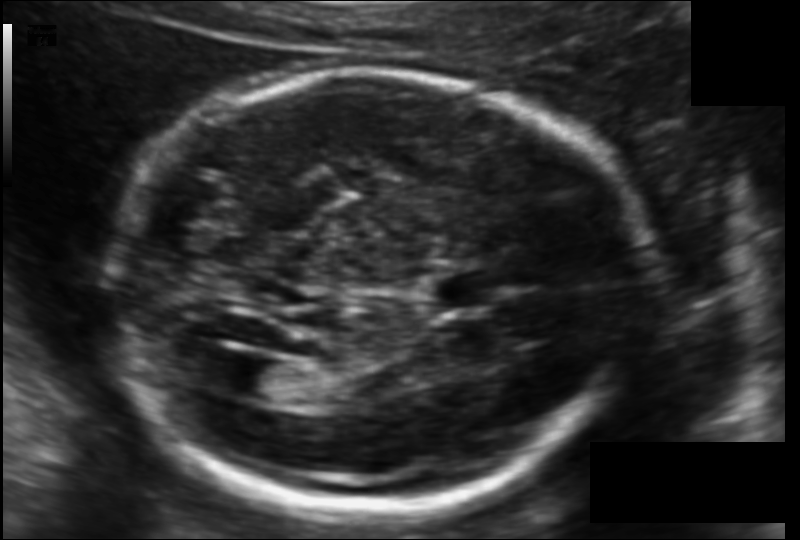
What is the fetal head circumference? Image width is 95.3 mm.

188.6 mm